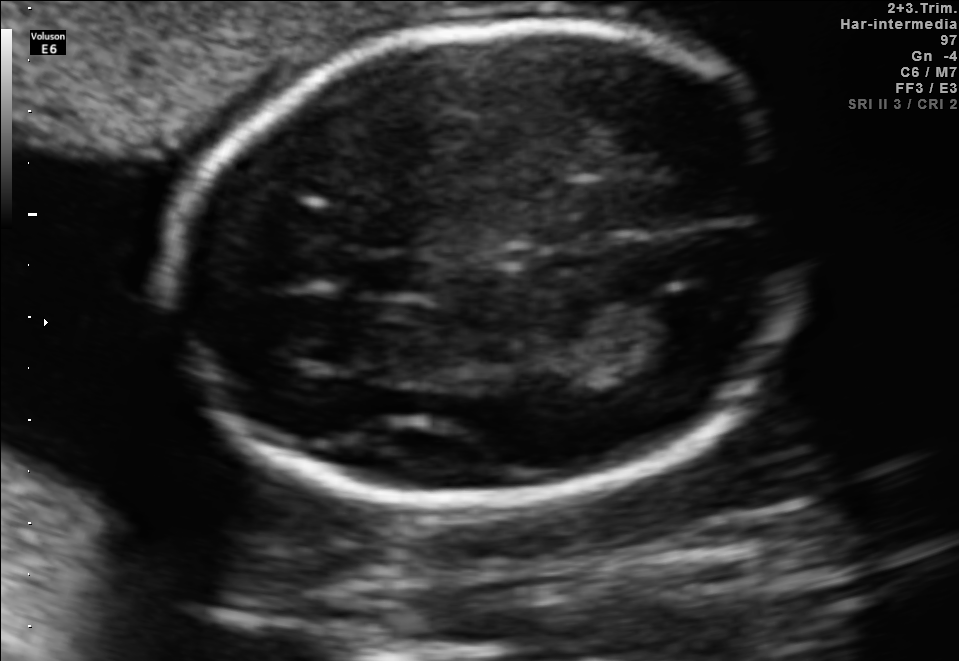
Fetal brain, trans-thalamic plane. Where is the cavum septum pellucidum?

CSP bounding box: [351,259,429,292]